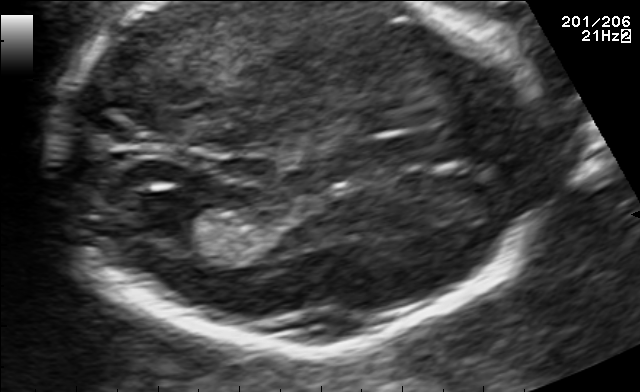
In this fetal brain, trans-thalamic plane, give bounding boxes for the cavum septum pellucidum (CSP) and lateral ventricle (LV), where visible.

CSP: [369,125,459,171]
Lateral ventricle: [135,197,219,247]